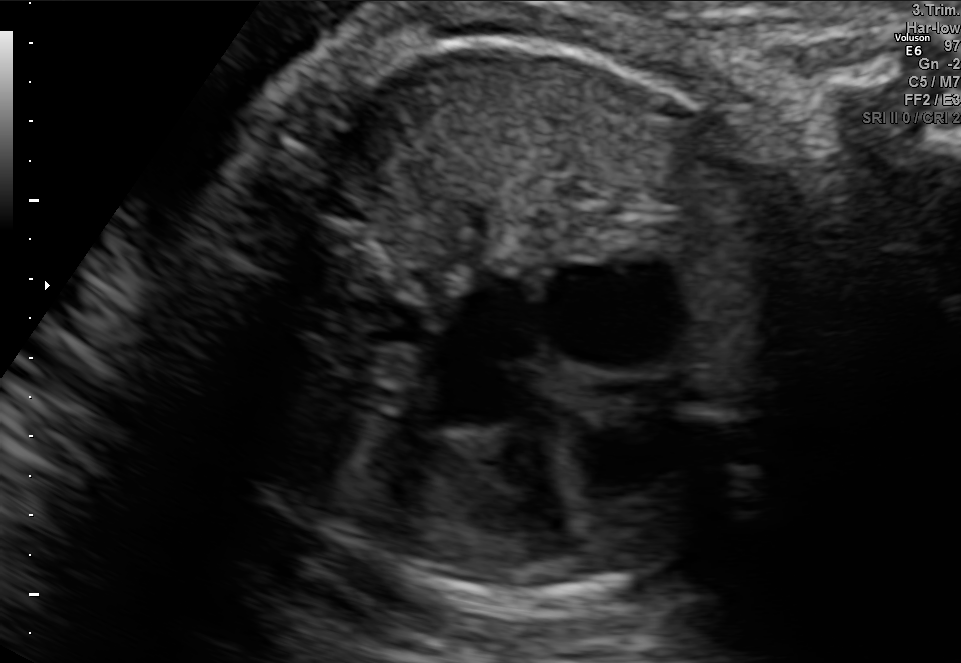
Classify this ultrasound image as one of these — fetal abdomen, fetal brain, fetal femur, fetal thorax, maternal cervix, or other. If it's fetal brain and one of the three standard brain planes (trans-thalamic, trans-cerebellum, trans-ventricular), name which.

Fetal thorax